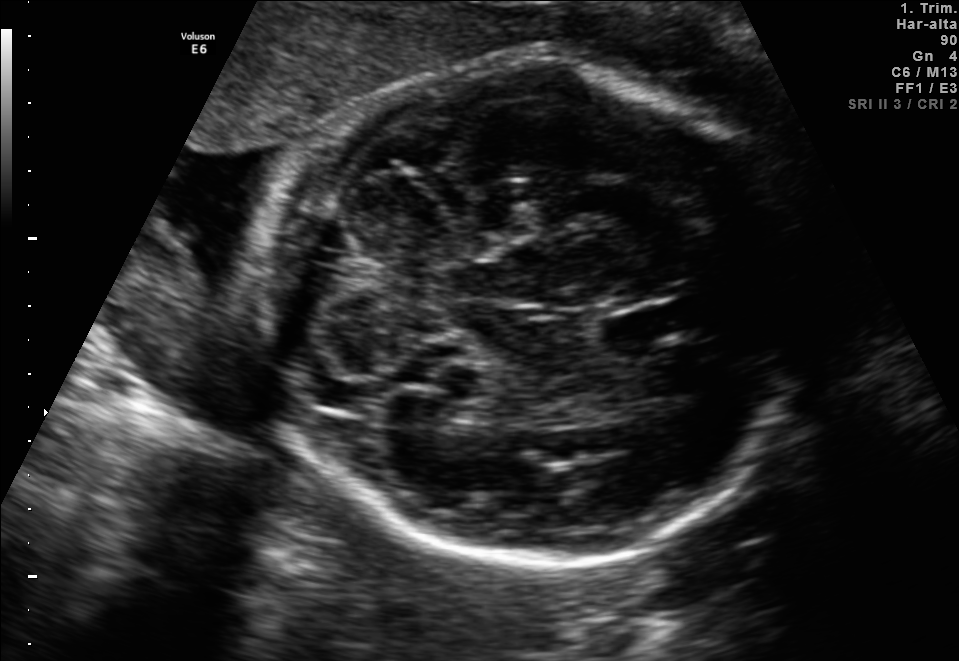
Fetal brain, trans-cerebellum plane. Give [x1,y1,x2,y2] bounding boxes for each visible structure among: fetal head, CSP, LV.

Head: [251,51,798,568]
CSP: [594,299,681,354]